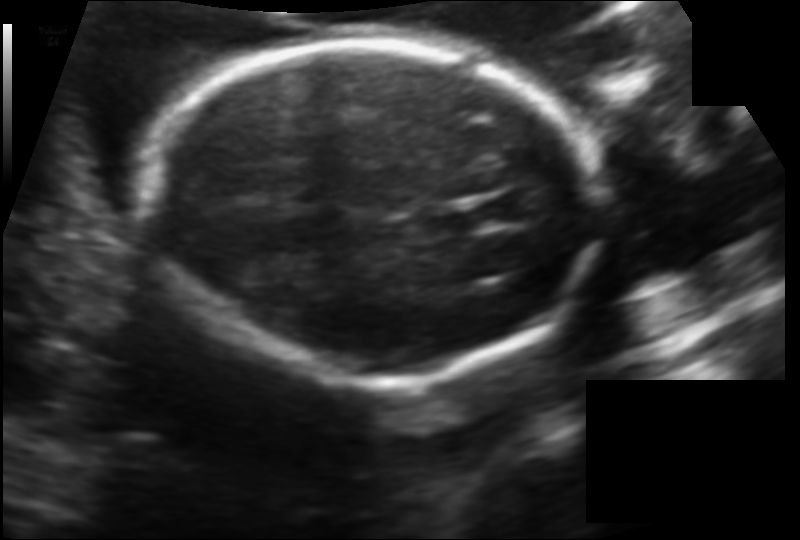
Fetal head ultrasound. Image width: 108.5 mm. Locate the fetal head.

Head: [148,41,589,383]